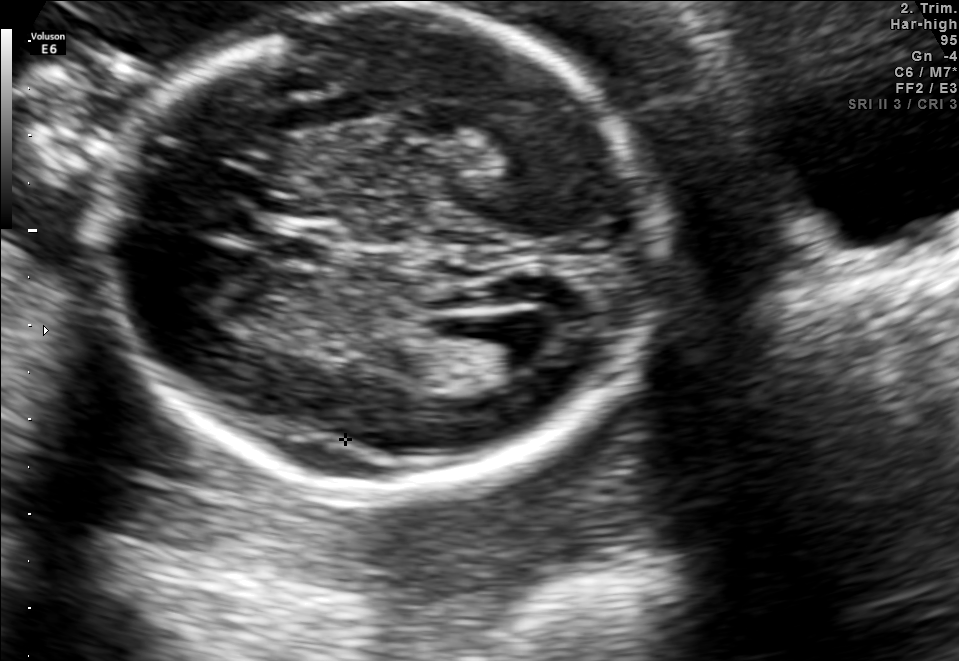
Fetal brain, trans-ventricular plane. Locate the fetal head.

Head: [96,4,673,499]